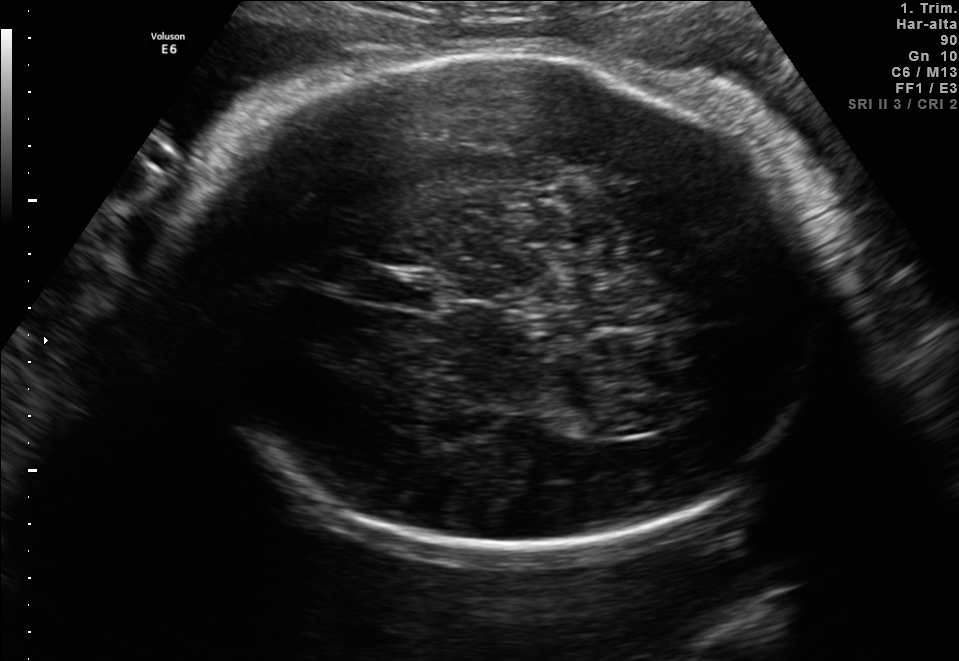
Fetal brain, trans-thalamic plane. Where is the fetal head?

Head bounding box: [189,46,816,545]